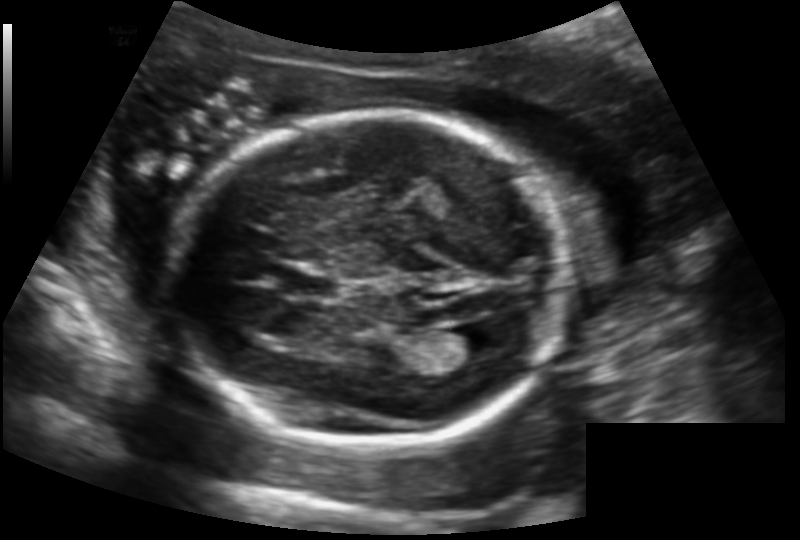
Fetal head ultrasound. Image width: 117.4 mm. Give [x1,y1,x2,y2] bounding boxes for each visible structure among: fetal head, CSP, LV.

Head: [172,113,568,449]
CSP: [280,267,340,298]
Lateral ventricle: [439,318,502,367]